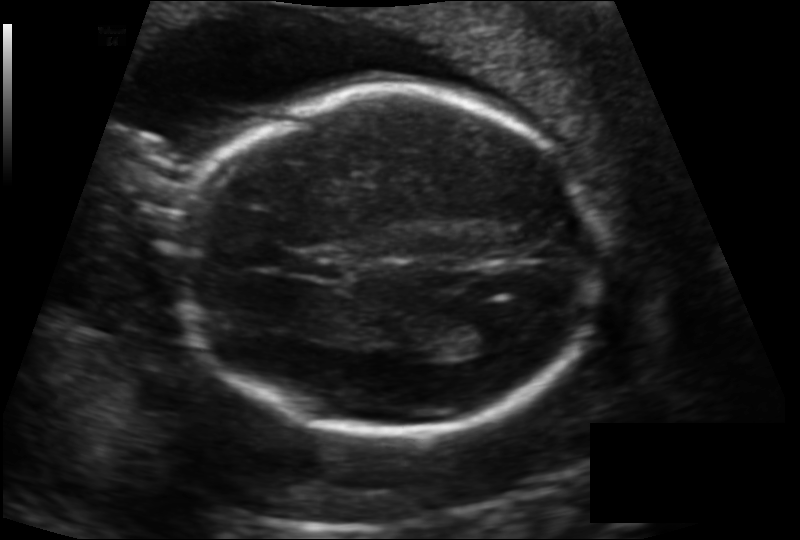
Estimate the fetal head circumference from this 2D ultrasound. Image width: 113.2 mm.

Head circumference: 176.6 mm.